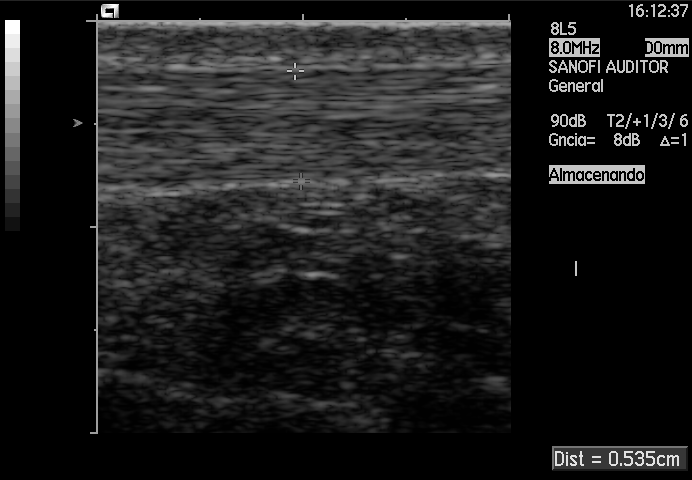
This is a 2D ultrasound frame. Does it show fetal abdomen, fetal brain, fetal femur, fetal thorax, maternal cervix, or other? If it's fetal brain and one of the three standard brain planes (trans-thalamic, trans-cerebellum, trans-ventricular), name which.

Other